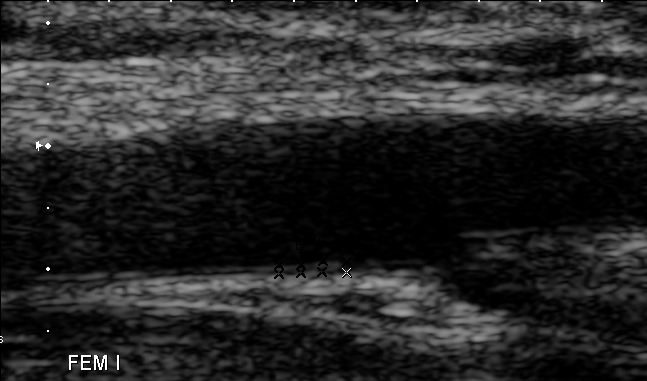
Classify this ultrasound image as one of these — fetal abdomen, fetal brain, fetal femur, fetal thorax, maternal cervix, or other. If it's fetal brain and one of the three standard brain planes (trans-thalamic, trans-cerebellum, trans-ventricular), name which.

Other